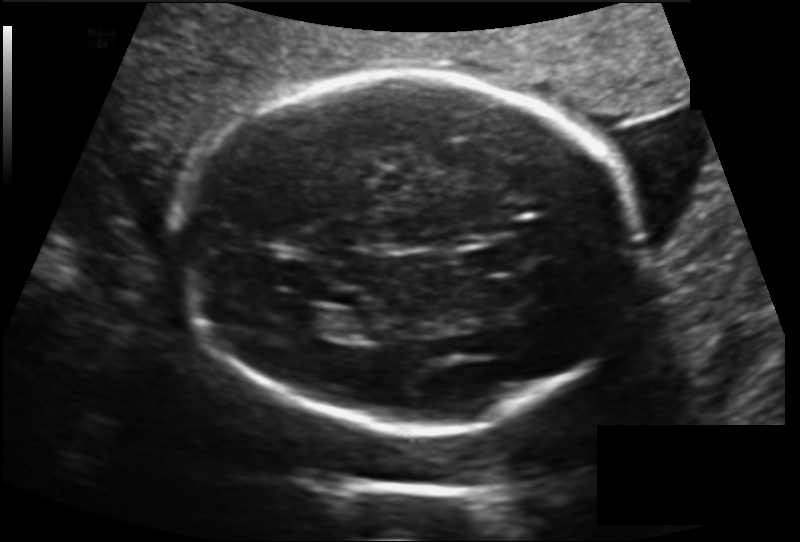
In this fetal head ultrasound, give the bounding box of the fetal head. Image width: 127.7 mm.

[175,71,645,421]